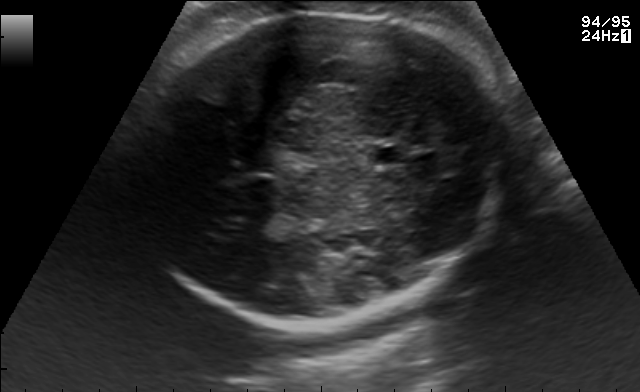
In this fetal brain, trans-thalamic plane, give the bounding box of the fetal head.

[133,11,507,323]